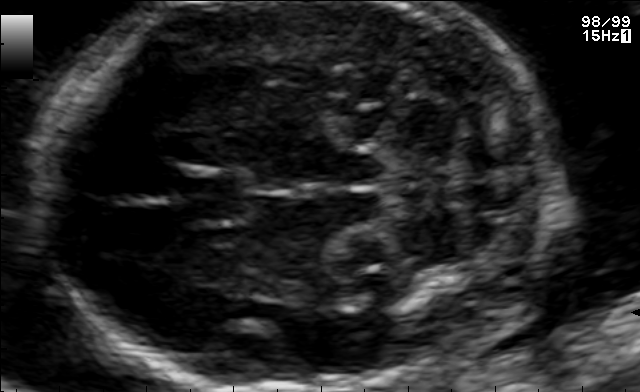
Fetal brain, trans-cerebellum plane. Give [x1,y1,x2,y2] bounding boxes for each visible structure among: fetal head, CSP, LV.

Head: [35,4,555,390]
CSP: [178,171,248,224]